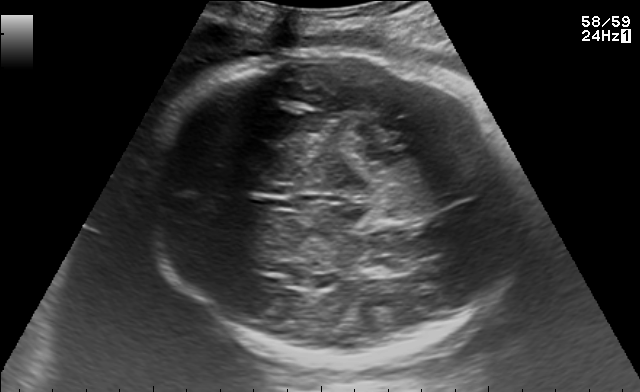
In this fetal brain, trans-thalamic plane, give the bounding box of the lateral ventricle.

[361,255,407,279]